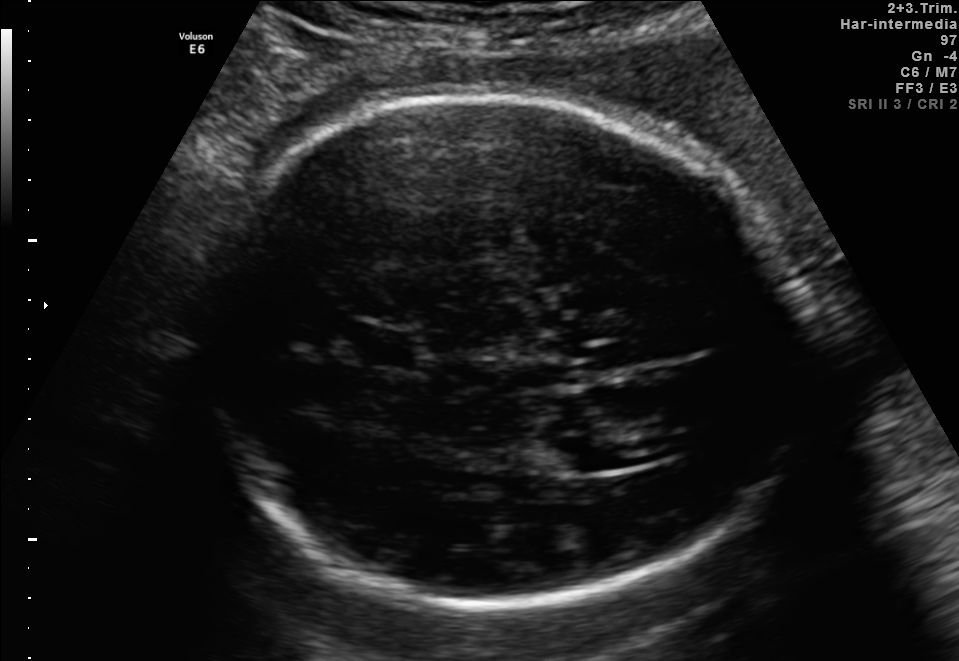
Fetal brain, trans-ventricular plane. Locate the fetal head and, if visible, the cavum septum pellucidum (CSP) and lateral ventricle (LV). Give bounding boxes as [x1,y1,x2,y2].

Head: [187,87,824,616]
CSP: [341,320,437,378]
Lateral ventricle: [537,428,622,478]